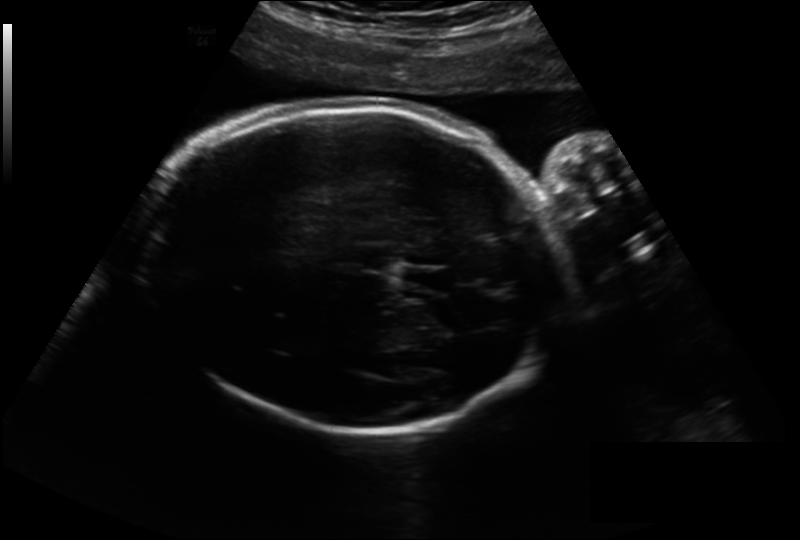
Fetal head ultrasound. Image width: 194.6 mm. Where is the cavum septum pellucidum?

CSP bounding box: [400,266,450,291]